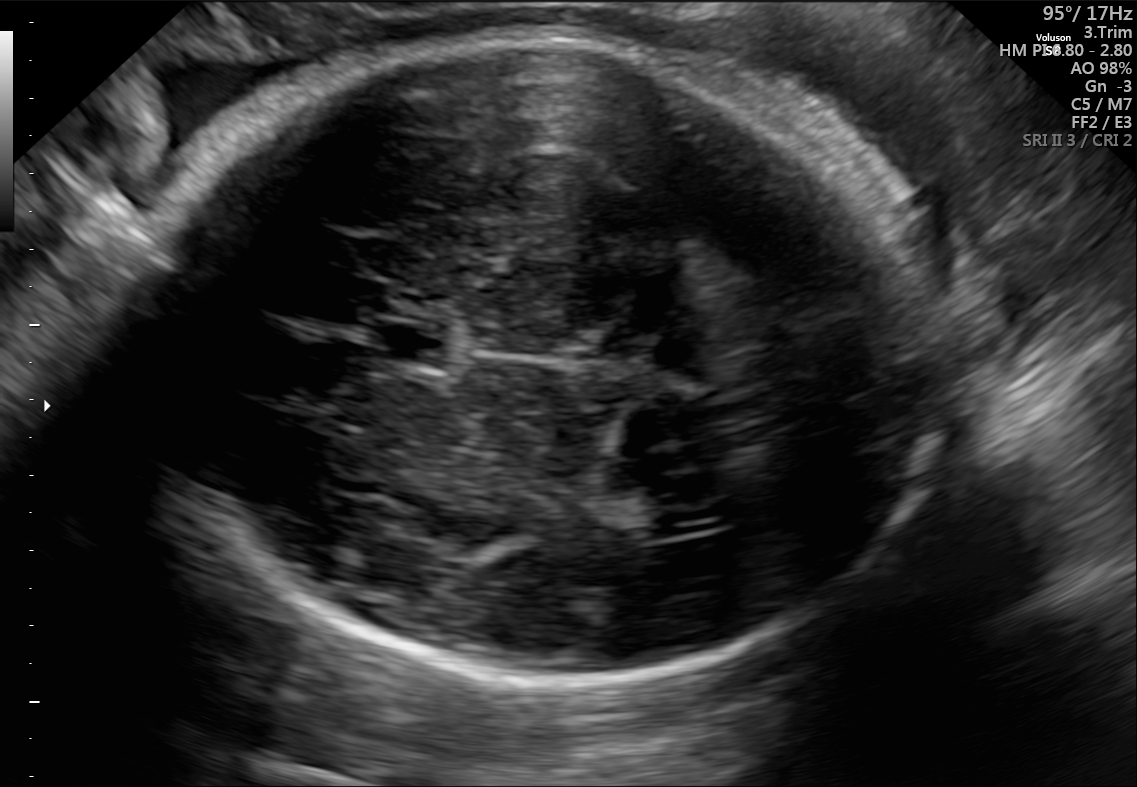
Fetal brain, trans-ventricular plane. Give [x1,y1,x2,y2] bounding boxes for each visible structure among: fetal head, CSP, LV.

Head: [146,26,965,687]
CSP: [370,318,437,366]